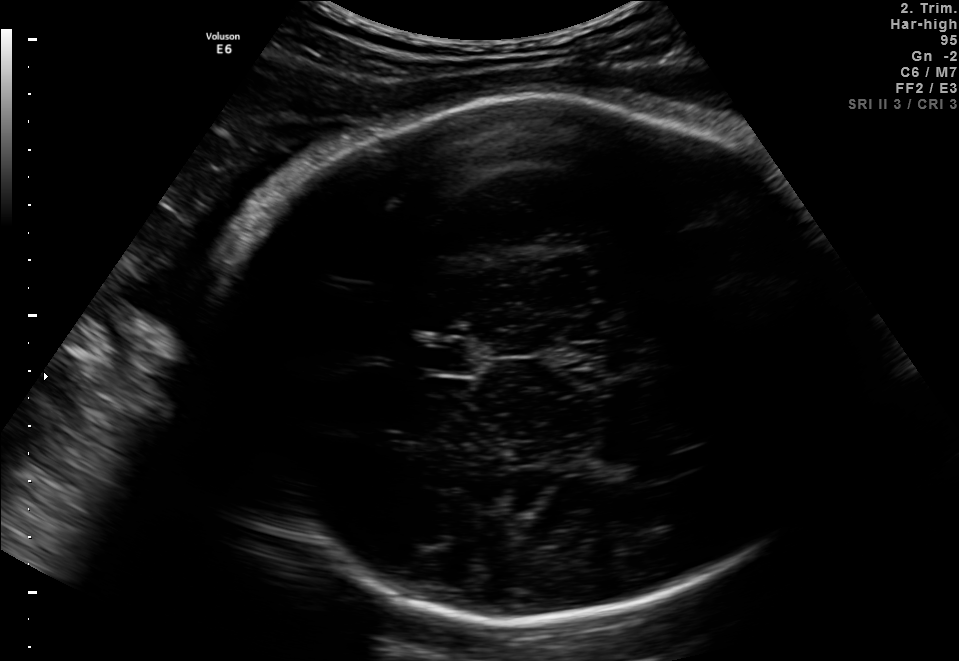
In this fetal brain, trans-thalamic plane, give the bounding box of the lateral ventricle.

[611,452,686,493]